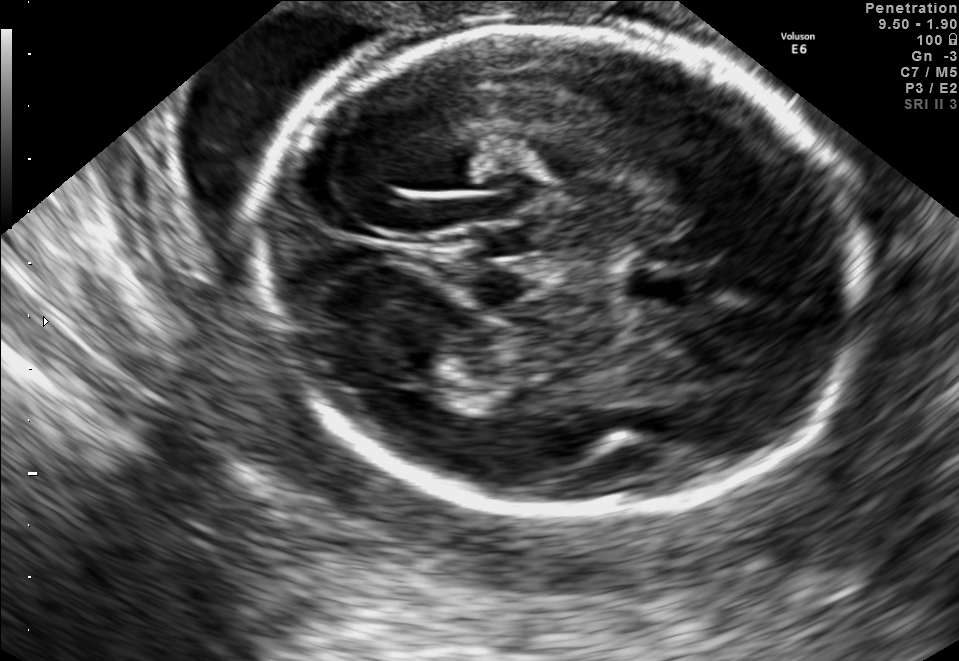
Fetal brain, trans-thalamic plane. Locate the fetal head and, if visible, the cavum septum pellucidum (CSP) and lateral ventricle (LV). Give bounding boxes as [x1,y1,x2,y2].

Head: [258,23,861,512]
CSP: [627,267,691,306]
Lateral ventricle: [386,359,470,413]